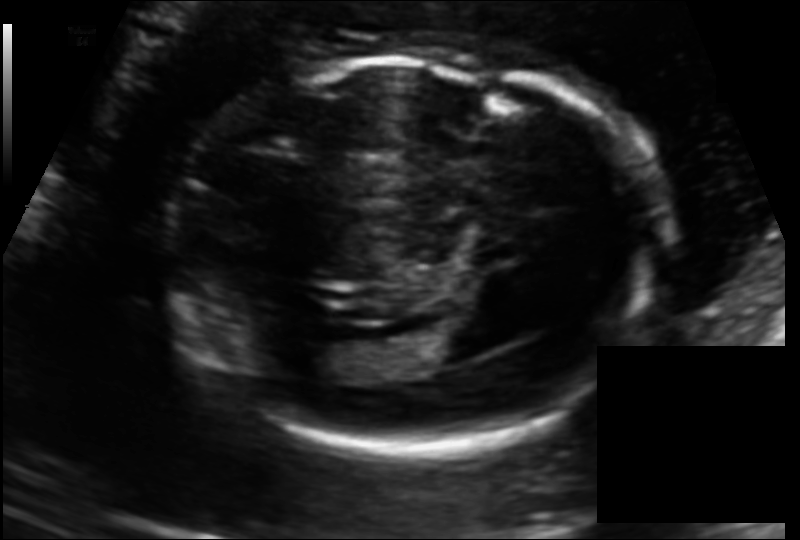
Fetal head ultrasound. Image width: 100.0 mm. Where is the fetal head?

Head bounding box: [169,60,653,450]